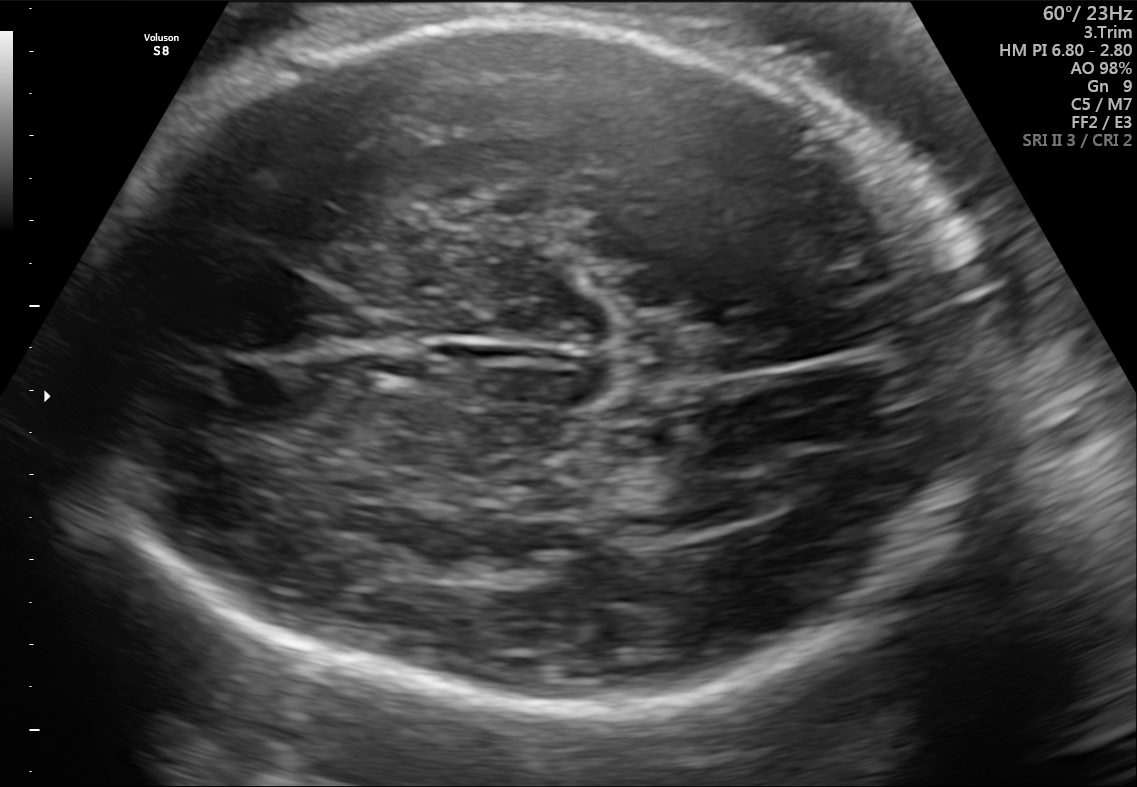
Fetal brain, trans-thalamic plane. Locate the fetal head.

Head: [87,23,977,712]